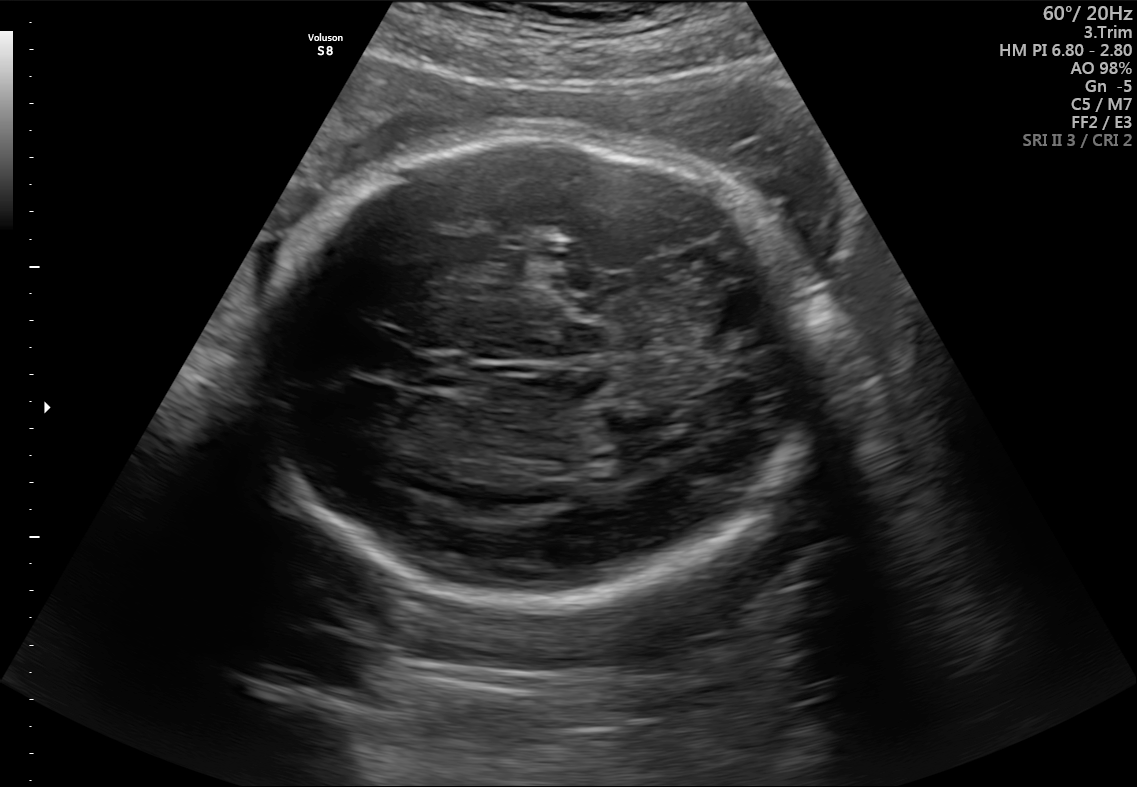
Fetal brain, trans-thalamic plane. Locate the fetal head.

Head: [251,135,822,607]